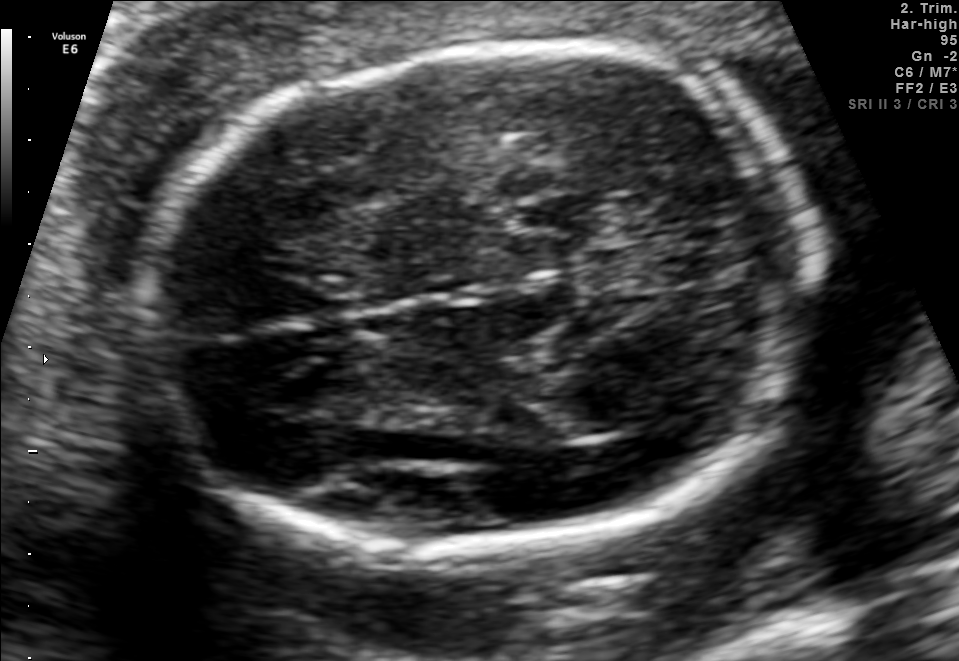
Fetal brain, trans-thalamic plane. Give [x1,y1,x2,y2] bounding boxes for each visible structure among: fetal head, CSP, LV.

Head: [134,47,813,548]
Lateral ventricle: [527,381,640,448]